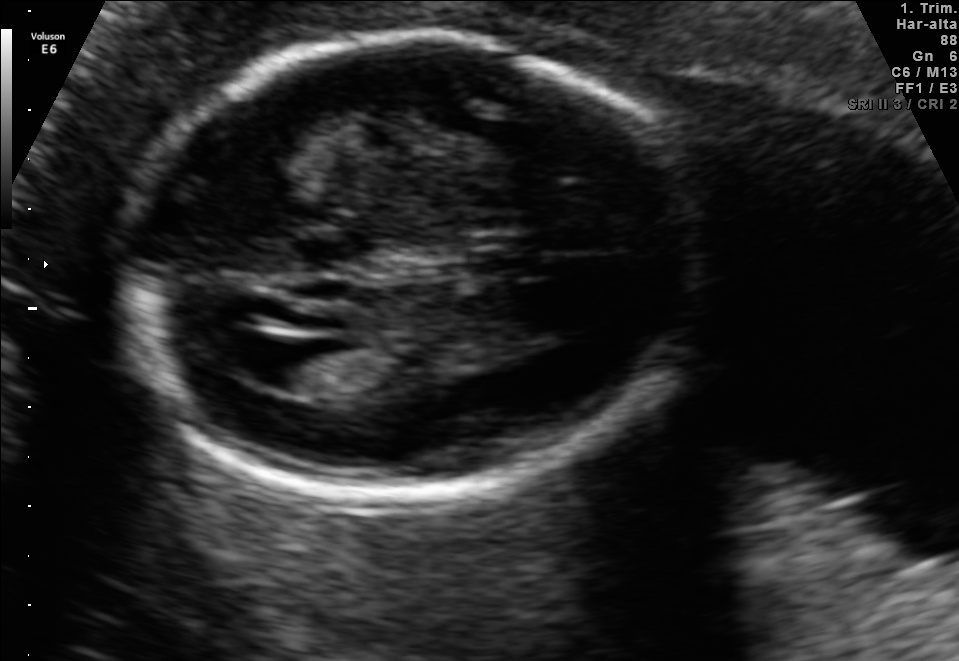
In this fetal brain, trans-ventricular plane, give the bounding box of the lateral ventricle.

[228,327,322,393]